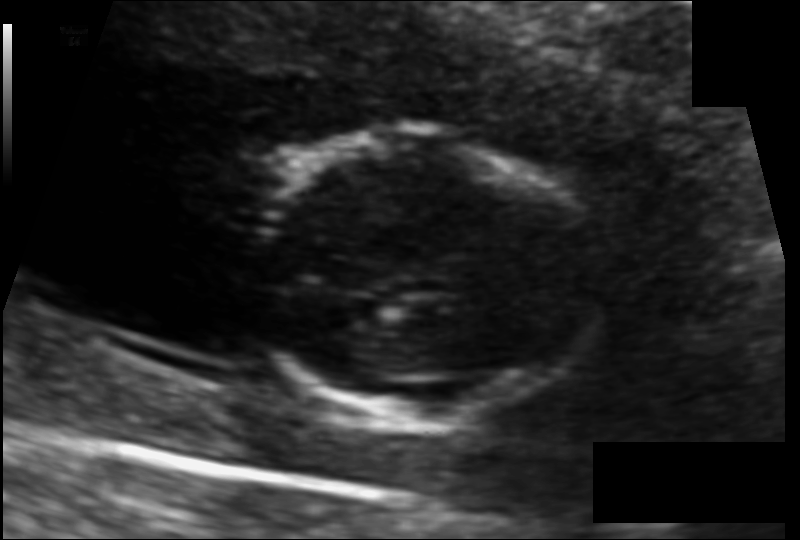
Estimate the fetal head circumference from this 2D ultrasound. Image width: 72.8 mm.

Head circumference: 94.3 mm.